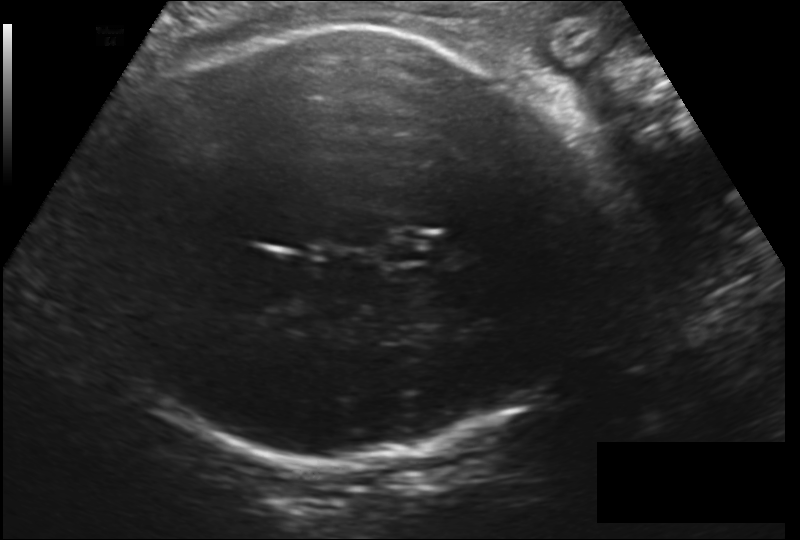
From this fetal ultrasound, estimate the head circumference (image width 169.8 mm).

Head circumference: 330.9 mm.